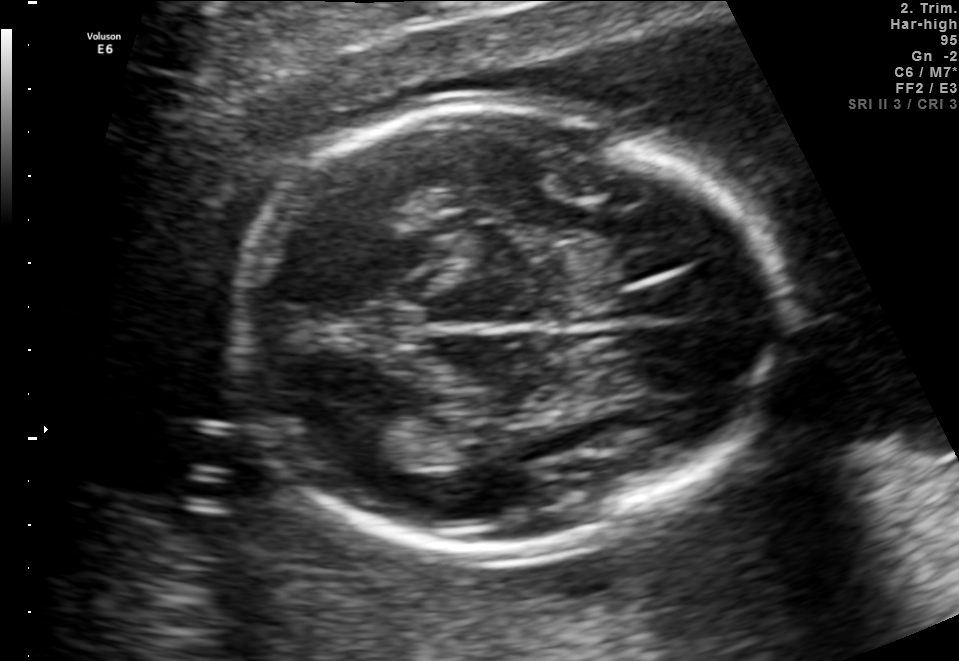
Fetal brain, trans-thalamic plane. Locate the fetal head and, if visible, the cavum septum pellucidum (CSP) and lateral ventricle (LV). Give bounding boxes as [x1,y1,x2,y2].

Head: [231,110,786,549]
Lateral ventricle: [334,417,422,471]